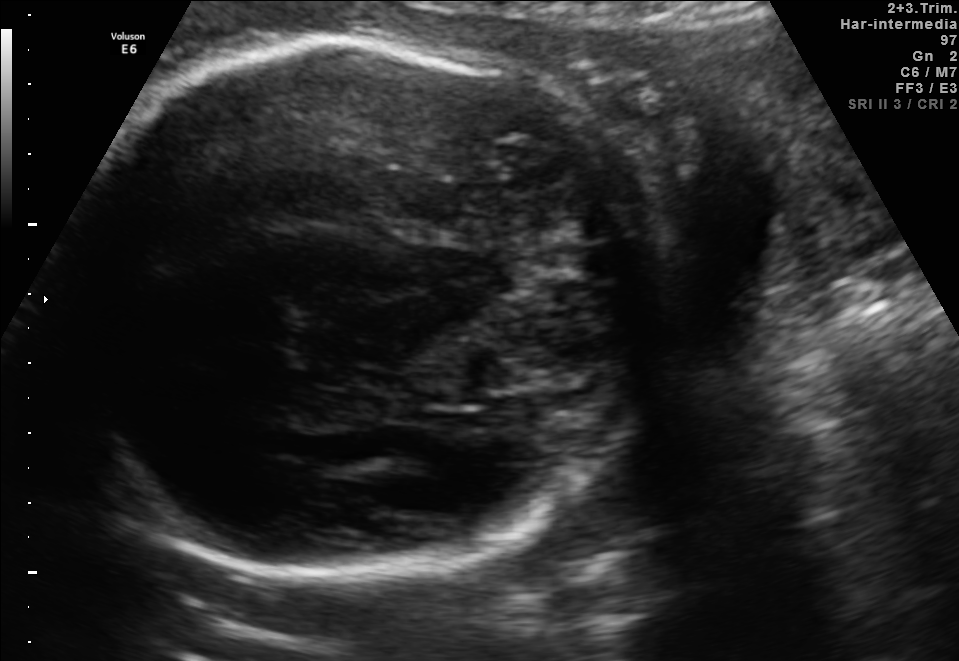
In this fetal brain, trans-thalamic plane, give the bounding box of the fetal head.

[61,35,672,574]